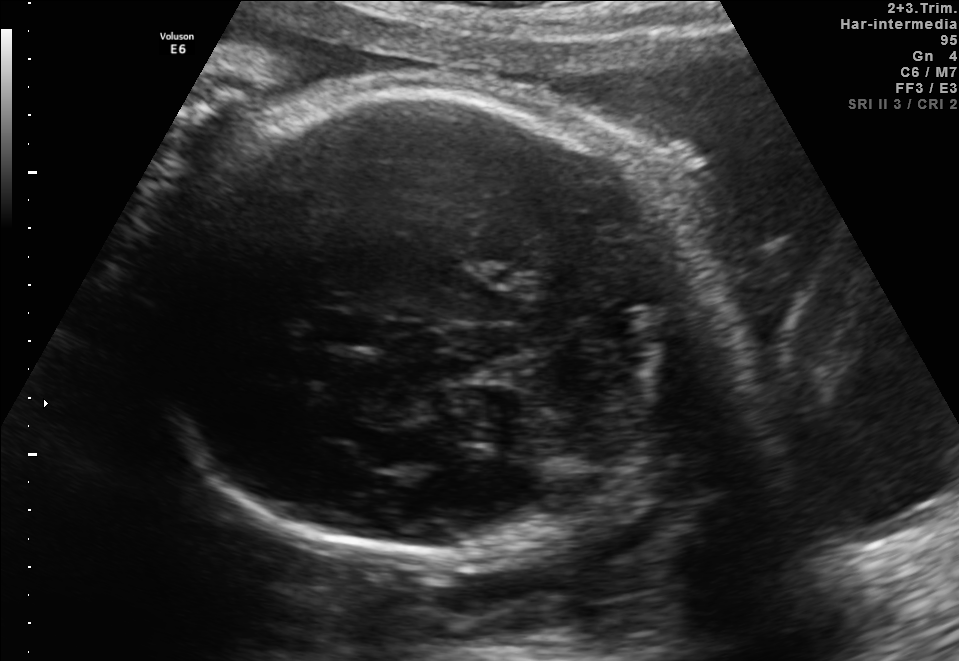
Fetal brain, trans-thalamic plane. Give [x1,y1,x2,y2] bounding boxes for each visible structure among: fetal head, CSP, LV.

Head: [139,94,700,553]
CSP: [310,308,385,349]